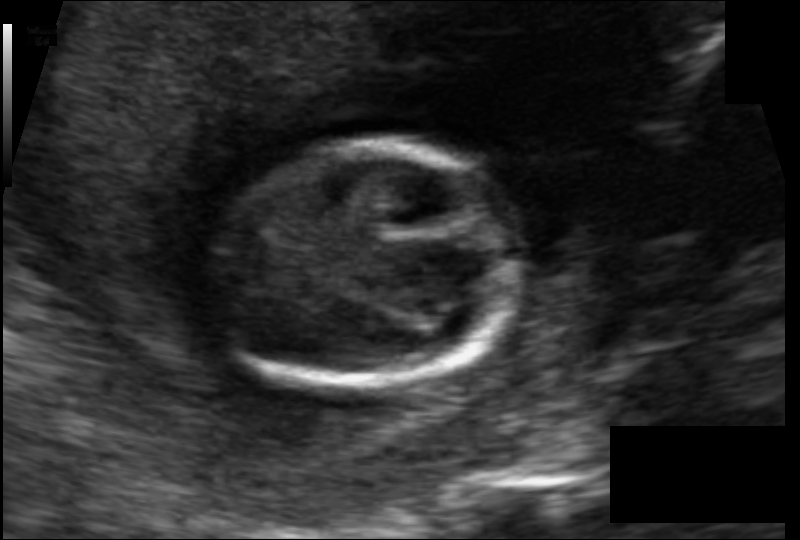
Fetal head ultrasound. Image width: 70.6 mm. Give [x1,y1,x2,y2] bounding boxes for each visible structure among: fetal head, CSP, LV.

Head: [213,146,514,386]